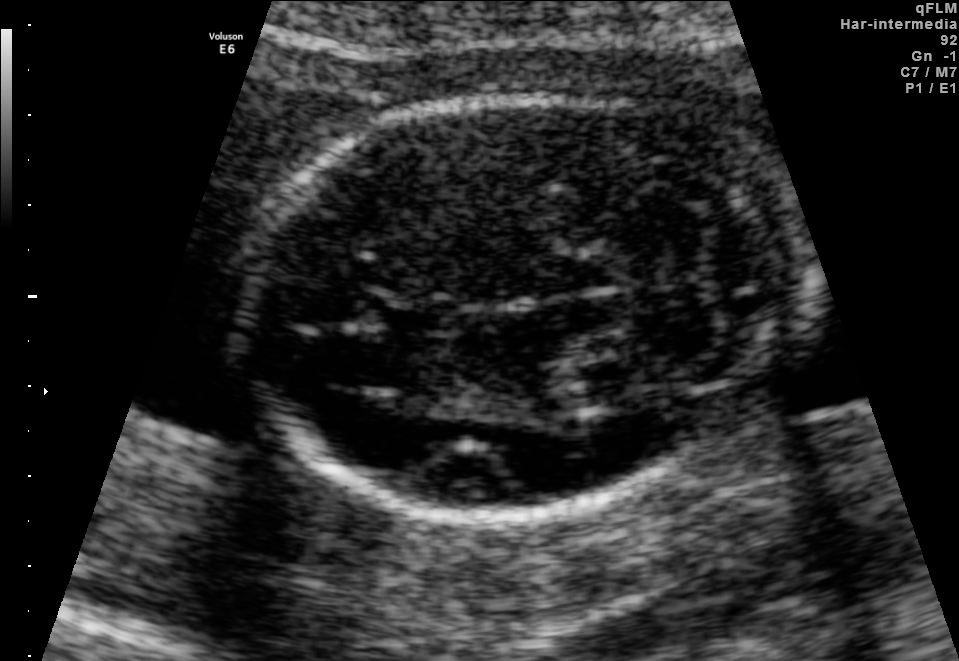
Fetal brain, trans-cerebellum plane. Locate the fetal head and, if visible, the cavum septum pellucidum (CSP) and lateral ventricle (LV). Give bounding boxes as [x1,y1,x2,y2].

Head: [249,95,810,516]
CSP: [365,295,448,337]